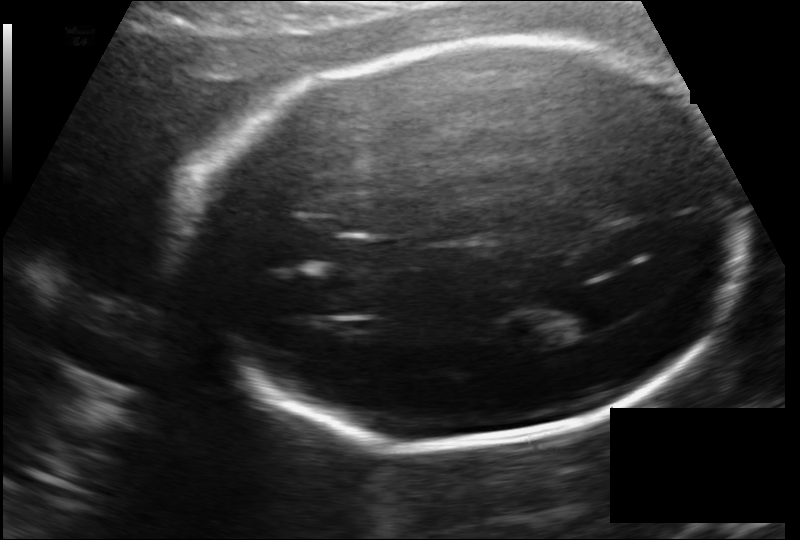
Fetal head ultrasound. Image width: 112.6 mm. Where is the lateral ventricle?

Lateral ventricle bounding box: [525,285,622,348]